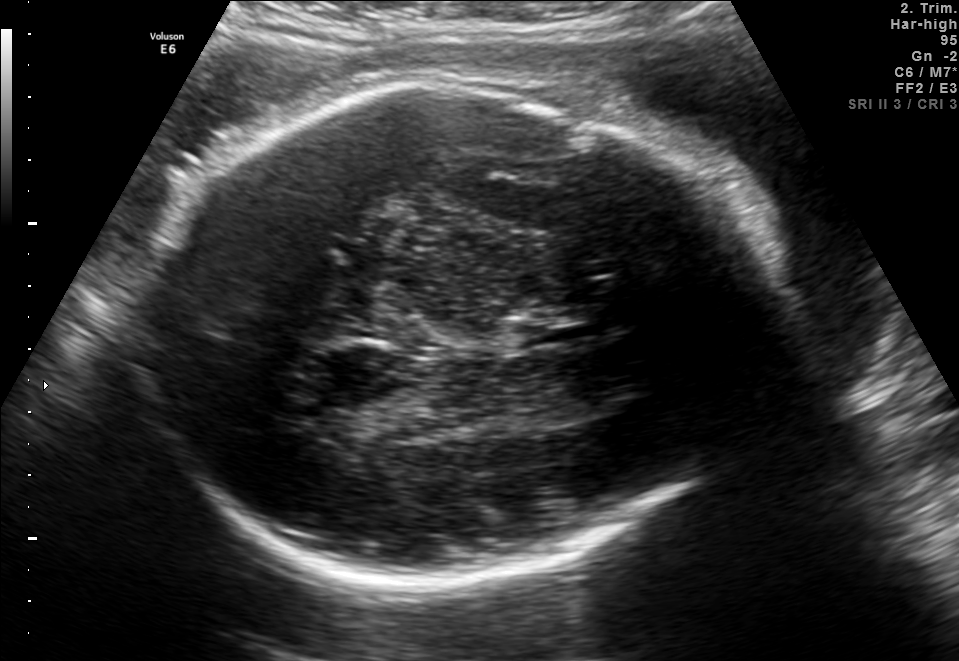
Fetal brain, trans-thalamic plane. Give [x1,y1,x2,y2] bounding boxes for each visible structure among: fetal head, CSP, LV.

Head: [130,78,765,585]